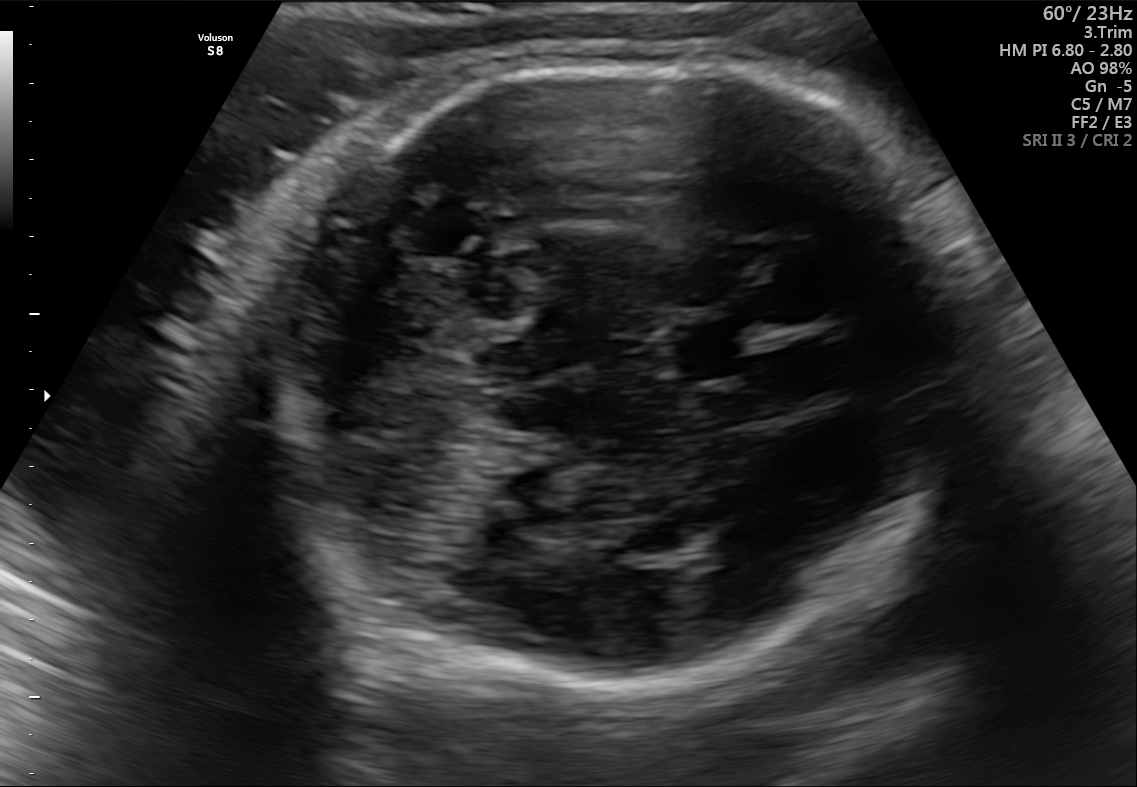
In this fetal brain, trans-cerebellum plane, give bounding boxes for the head outline, cavum septum pellucidum (CSP), and lateral ventricle (LV), where visible.

Head: [263,58,964,681]
CSP: [656,306,764,391]